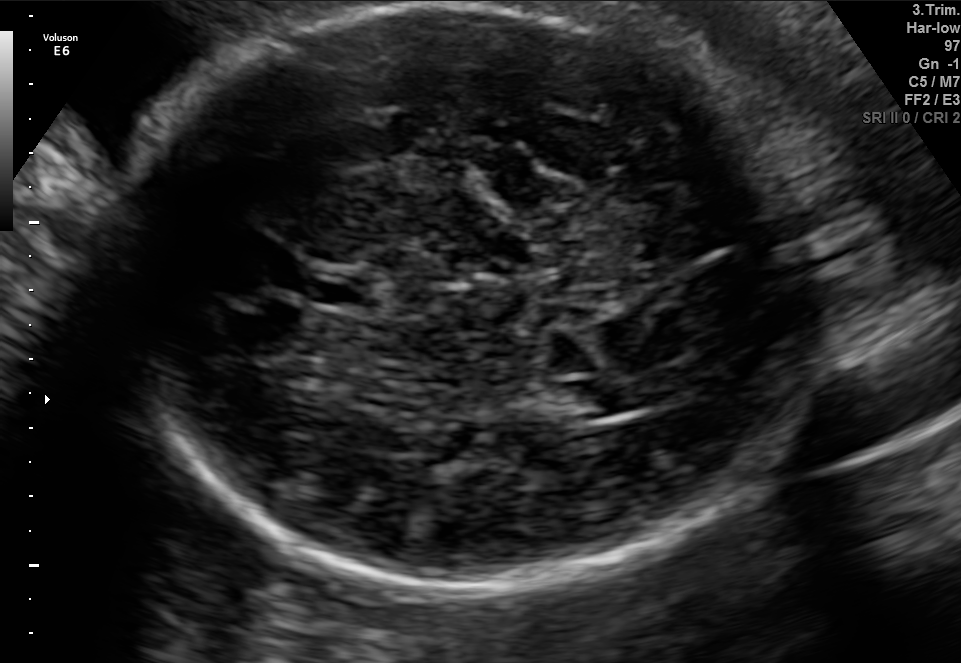
Fetal brain, trans-ventricular plane. Locate the fetal head and, if visible, the cavum septum pellucidum (CSP) and lateral ventricle (LV). Give bounding boxes as [x1,y1,x2,y2].

Head: [84,4,845,601]
CSP: [311,270,371,311]
Lateral ventricle: [565,368,656,422]